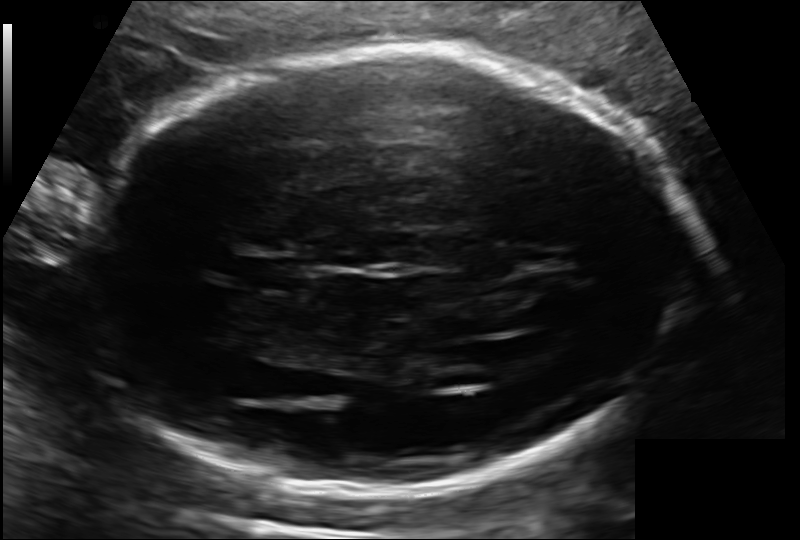
In this fetal head ultrasound, give the bounding box of the lateral ventricle. Image width: 114.4 mm.

[507,320,591,381]